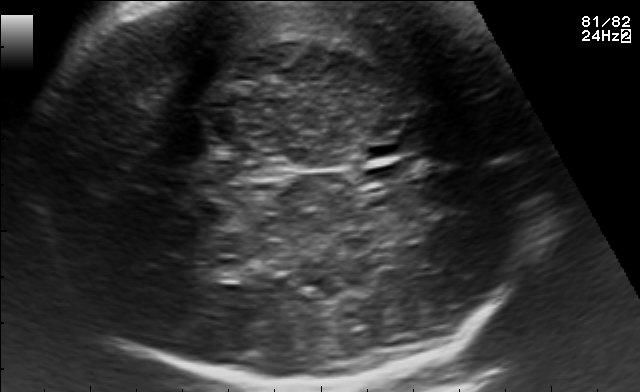
Fetal brain, trans-thalamic plane. Locate the fetal head and, if visible, the cavum septum pellucidum (CSP) and lateral ventricle (LV). Give bounding boxes as [x1,y1,x2,y2].

Head: [26,3,546,388]